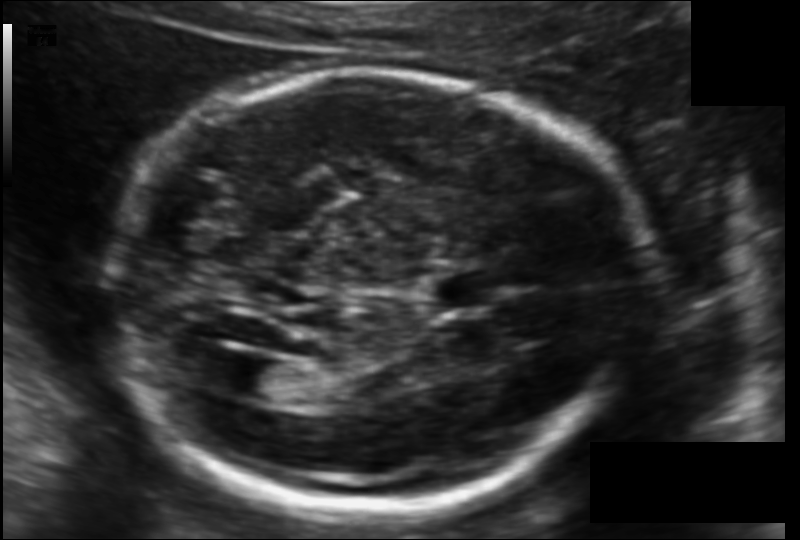
In this fetal head ultrasound, give the bounding box of the cavum septum pellucidum. Image width: 95.3 mm.

[428,262,504,317]